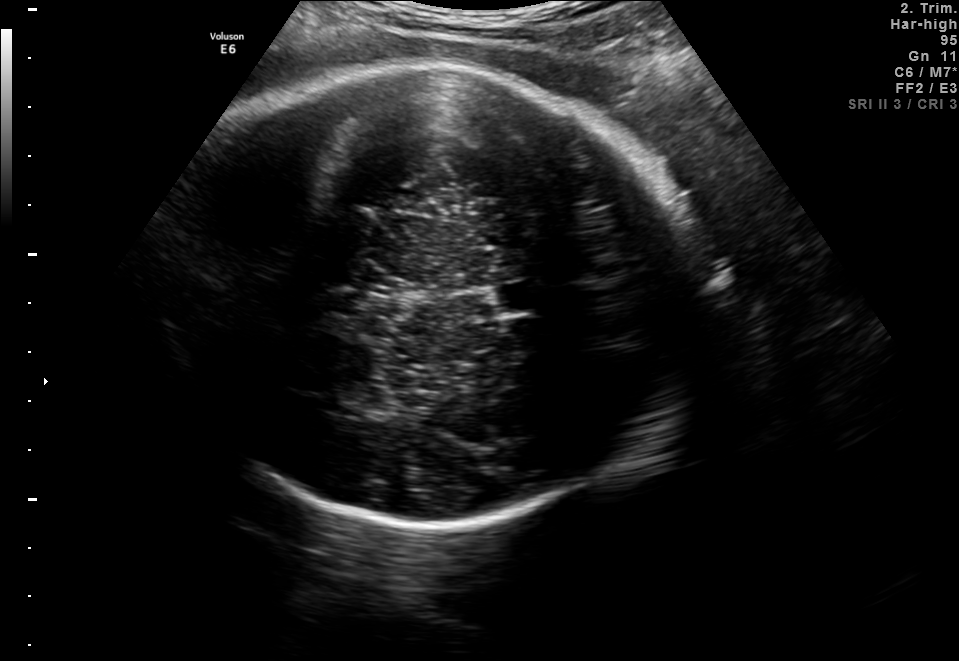
In this fetal brain, trans-thalamic plane, give the bounding box of the cavum septum pellucidum.

[490,278,555,318]